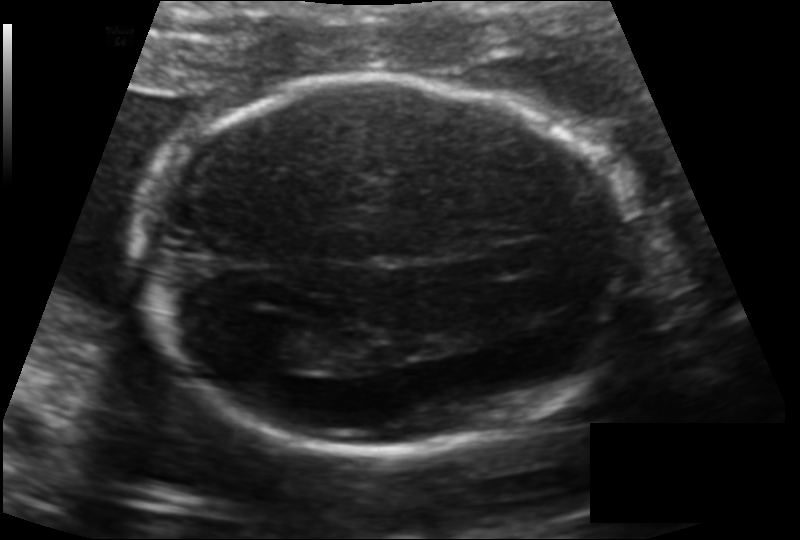
In this fetal head ultrasound, give the bounding box of the lateral ventricle. Image width: 107.0 mm.

[249,317,331,372]